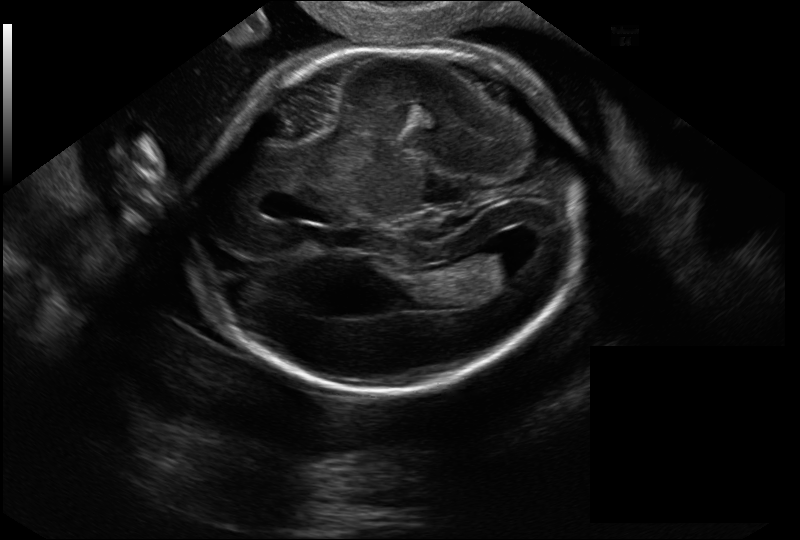
Estimate the fetal head circumference from this 2D ultrasound. Image width: 115.6 mm.

Head circumference: 174.1 mm.